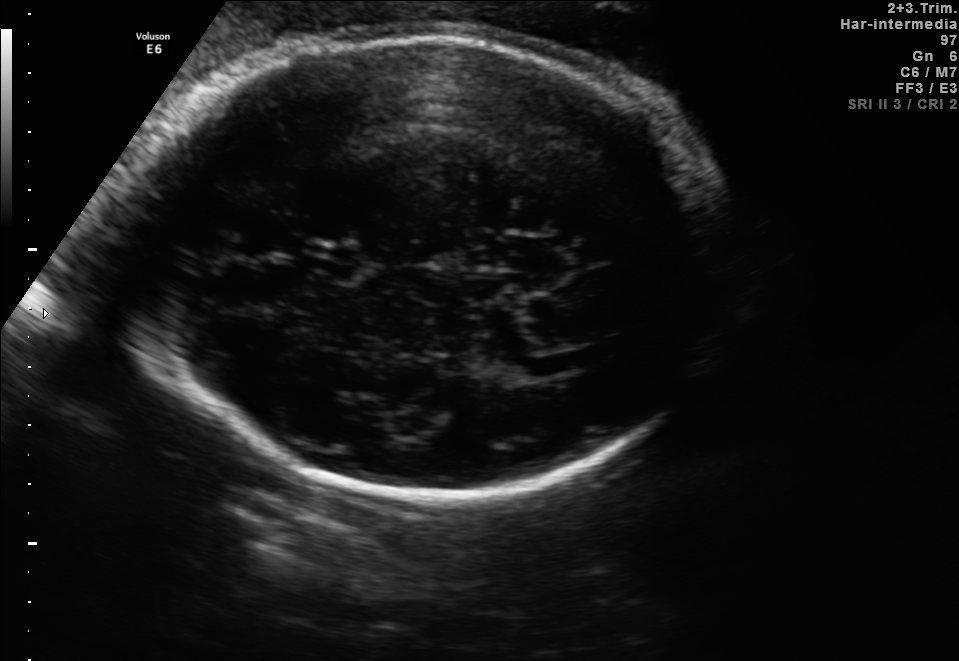
In this fetal brain, trans-thalamic plane, give bounding boxes for the head outline, cavum septum pellucidum (CSP), and lateral ventricle (LV), where visible.

Head: [134,35,733,490]
CSP: [300,243,358,282]
Lateral ventricle: [555,334,627,377]